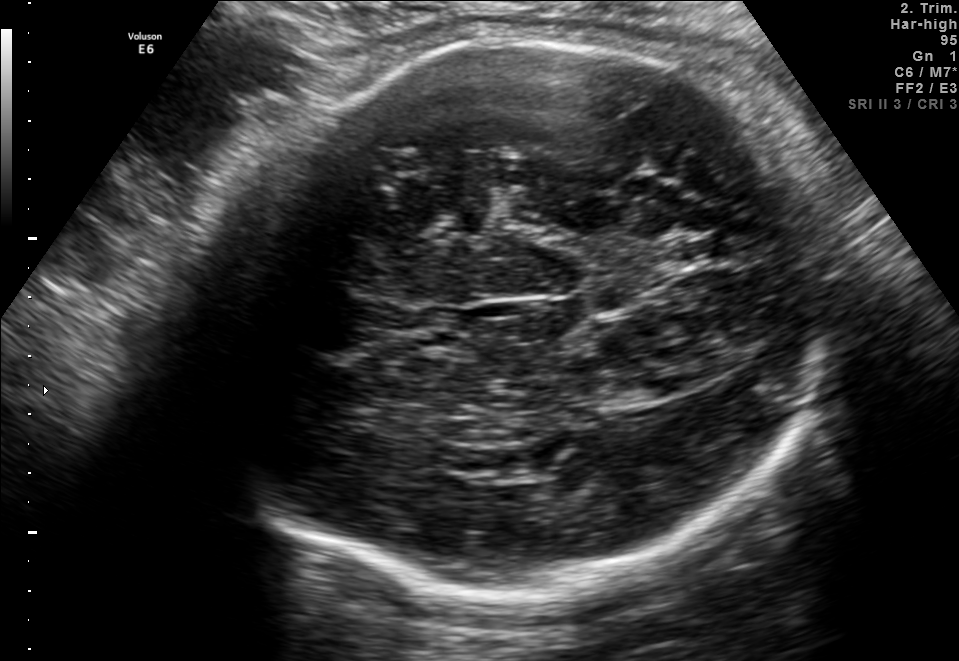
In this fetal brain, trans-thalamic plane, give bounding boxes for the head outline, cavum septum pellucidum (CSP), and lateral ventricle (LV), where visible.

Head: [181,37,816,602]